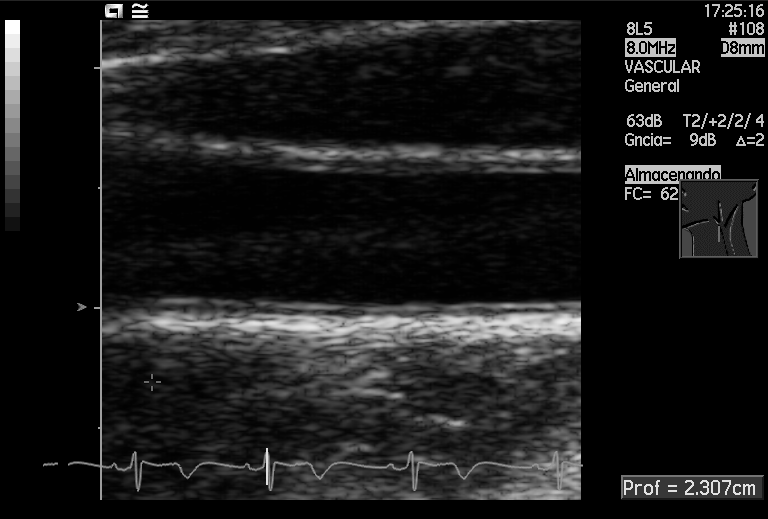
Which standard ultrasound plane is shown: fetal abdomen, fetal brain, fetal femur, fetal thorax, maternal cervix, or other? If it's fetal brain and one of the three standard brain planes (trans-thalamic, trans-cerebellum, trans-ventricular), name which.

Other